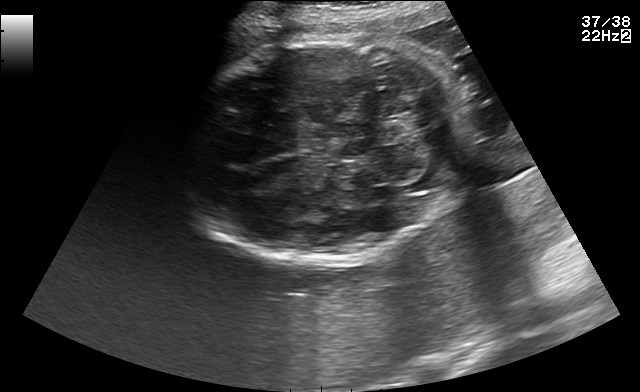
Fetal brain, trans-cerebellum plane. Locate the fetal head.

Head: [176,37,464,262]